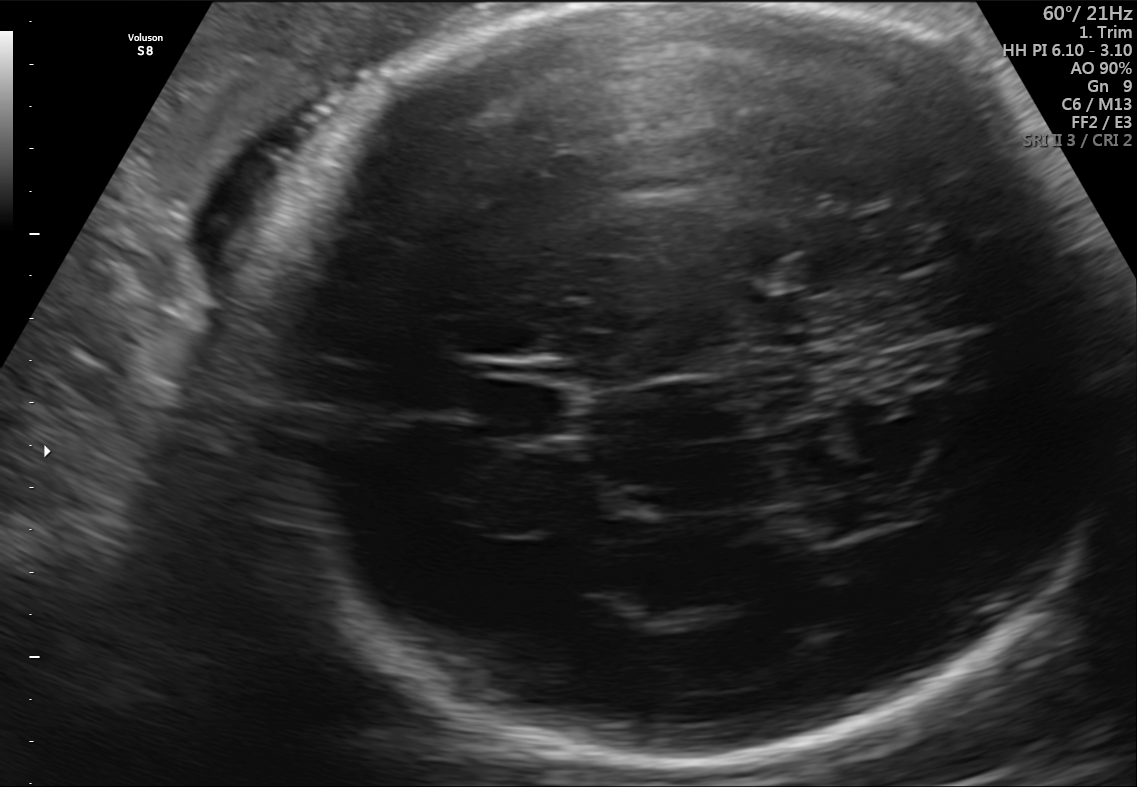
In this fetal brain, trans-thalamic plane, give bounding boxes for the head outline, cavum septum pellucidum (CSP), and lateral ventricle (LV), where visible.

Head: [260,10,1105,780]
CSP: [486,383,581,436]
Lateral ventricle: [798,489,889,547]